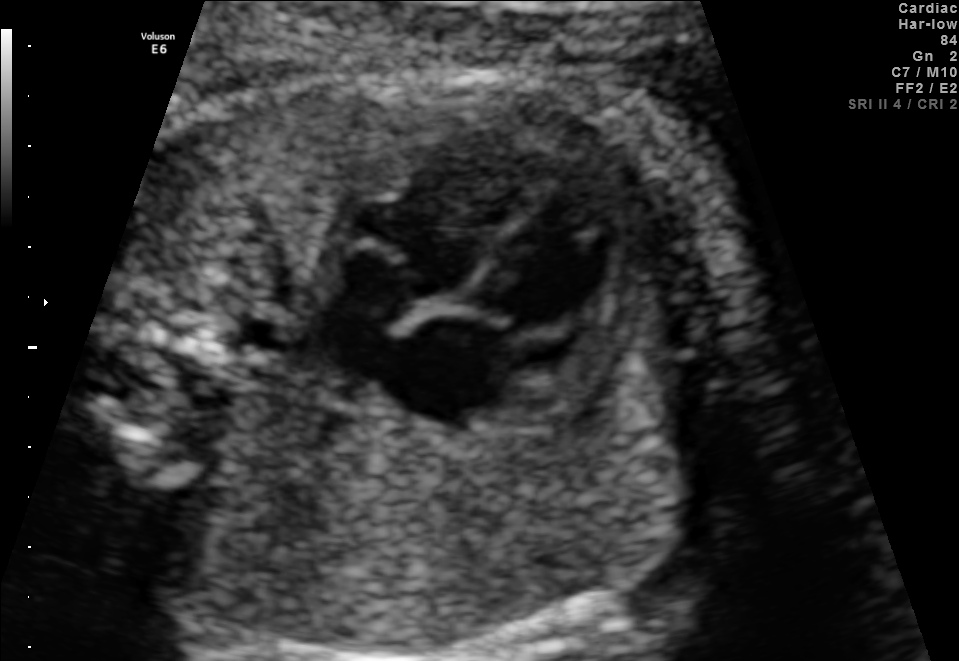
Classify this ultrasound image as one of these — fetal abdomen, fetal brain, fetal femur, fetal thorax, maternal cervix, or other. If it's fetal brain and one of the three standard brain planes (trans-thalamic, trans-cerebellum, trans-ventricular), name which.

Fetal thorax